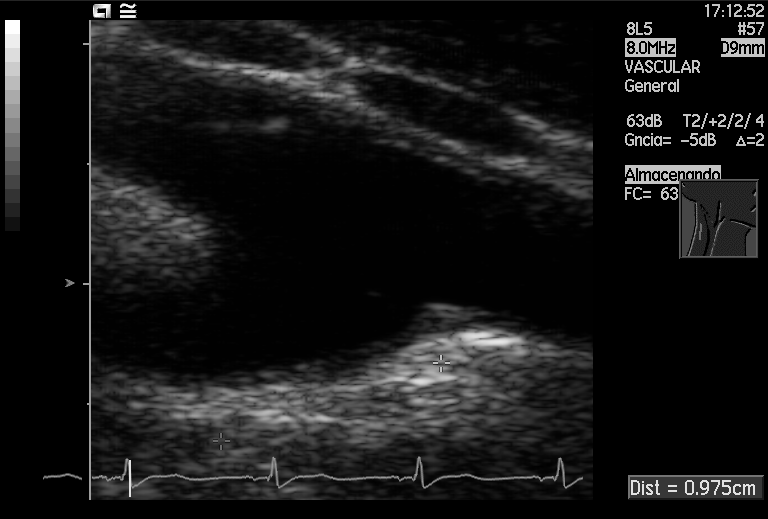
Which standard ultrasound plane is shown: fetal abdomen, fetal brain, fetal femur, fetal thorax, maternal cervix, or other? If it's fetal brain and one of the three standard brain planes (trans-thalamic, trans-cerebellum, trans-ventricular), name which.

Other